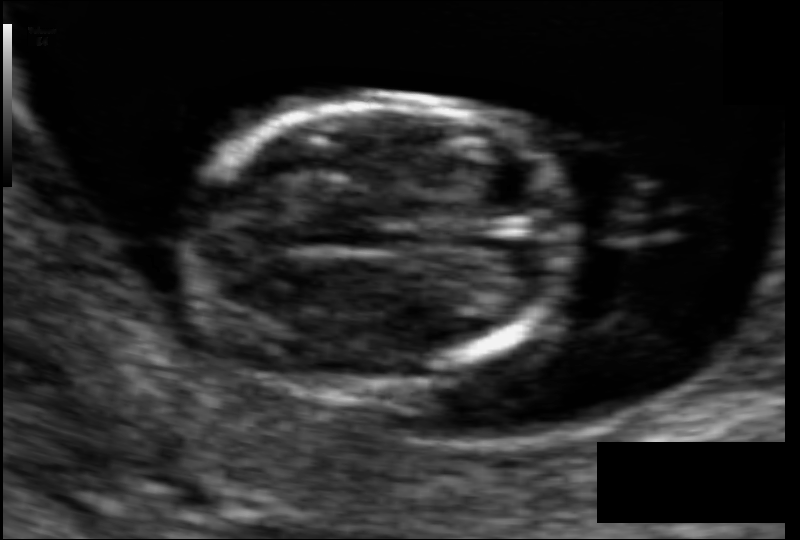
In this fetal head ultrasound, give bounding boxes for the head outline, cavum septum pellucidum (CSP), and lateral ventricle (LV), where visible. Image width: 52.8 mm.

Head: [188,100,574,383]